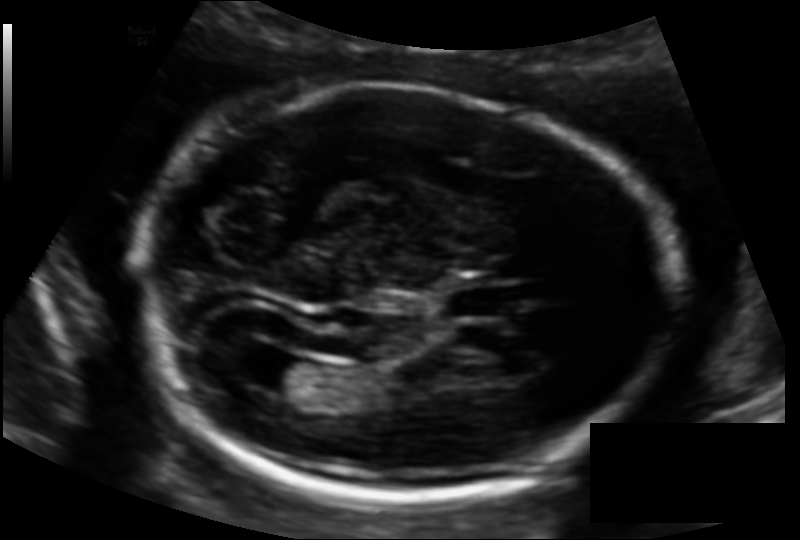
Fetal head ultrasound. Image width: 103.6 mm. Where is the lateral ventricle?

Lateral ventricle bounding box: [250,347,322,403]